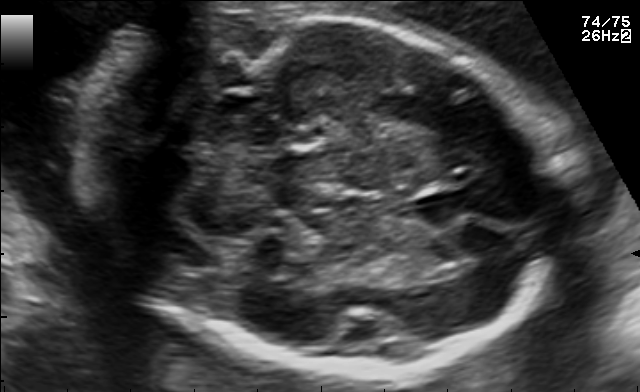
Classify this ultrasound image as one of these — fetal abdomen, fetal brain, fetal femur, fetal thorax, maternal cervix, or other. If it's fetal brain and one of the three standard brain planes (trans-thalamic, trans-cerebellum, trans-ventricular), name which.

Fetal brain (trans-cerebellum plane)